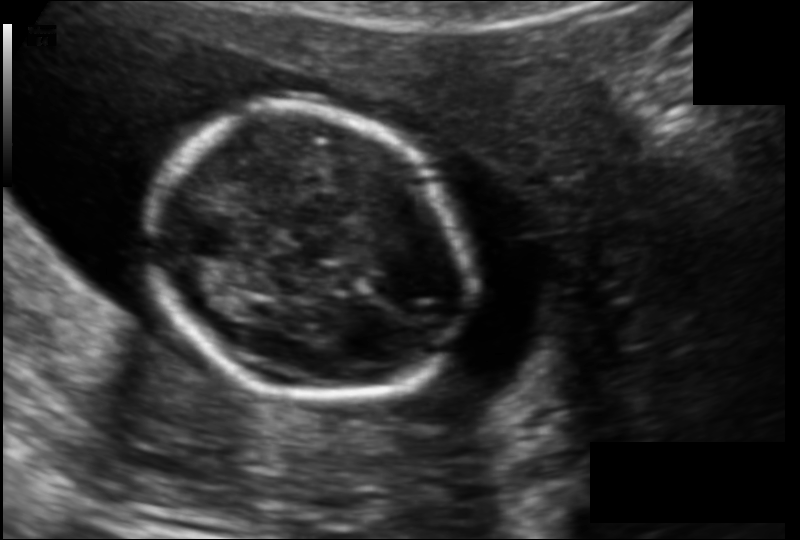
In this fetal head ultrasound, give the bounding box of the fetal head. Image width: 98.4 mm.

[153,112,473,402]